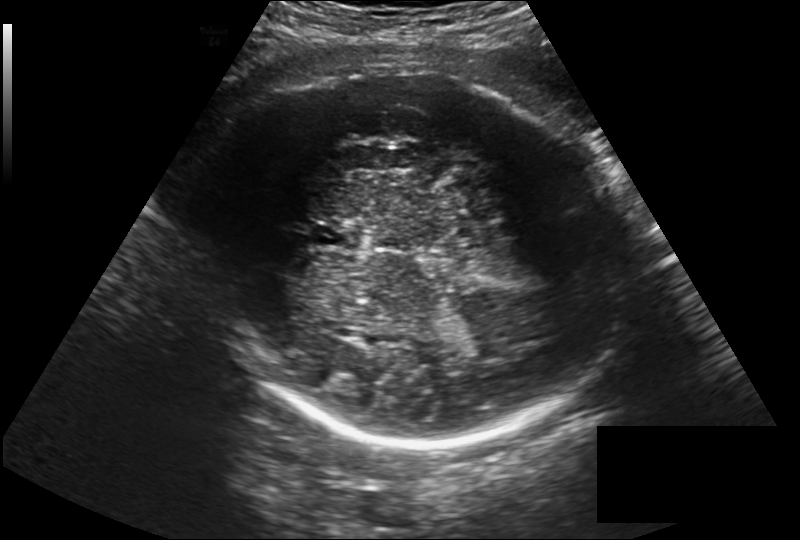
From this fetal ultrasound, estimate the head circumference (image width 205.7 mm).

Head circumference: 335.0 mm.